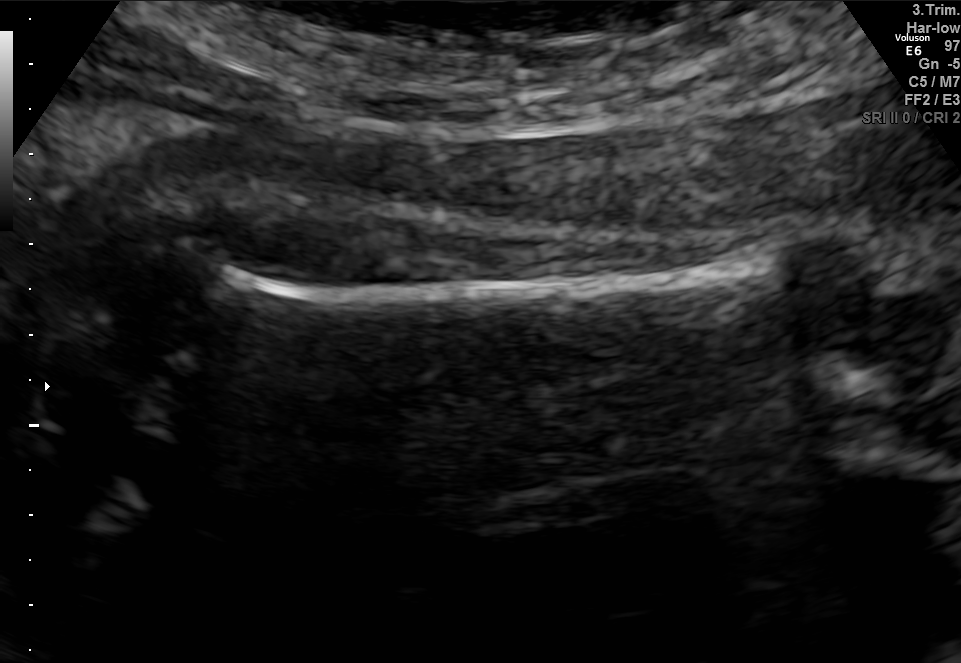
Identify the standard plane in this ultrasound image: fetal abdomen, fetal brain, fetal femur, fetal thorax, maternal cervix, or other. If it's fetal brain and one of the three standard brain planes (trans-thalamic, trans-cerebellum, trans-ventricular), name which.

Fetal femur